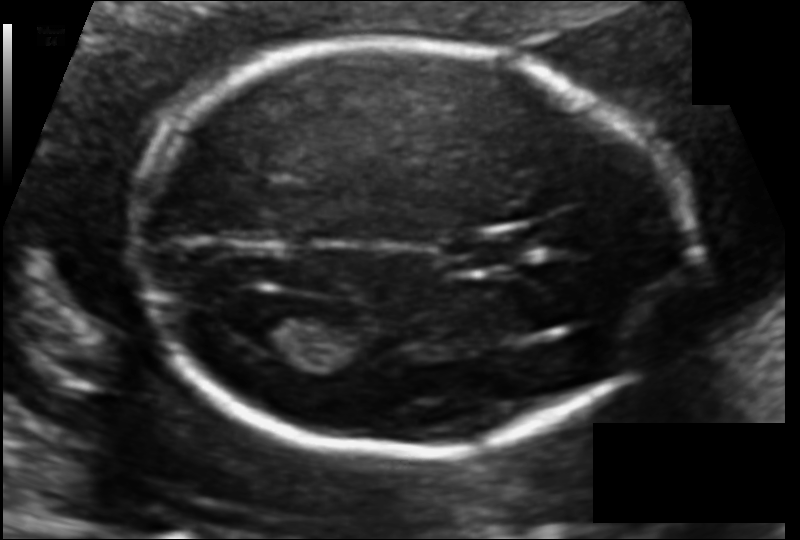
Fetal head ultrasound. Image width: 84.8 mm. Locate the lateral ventricle.

Lateral ventricle: [240,297,331,367]